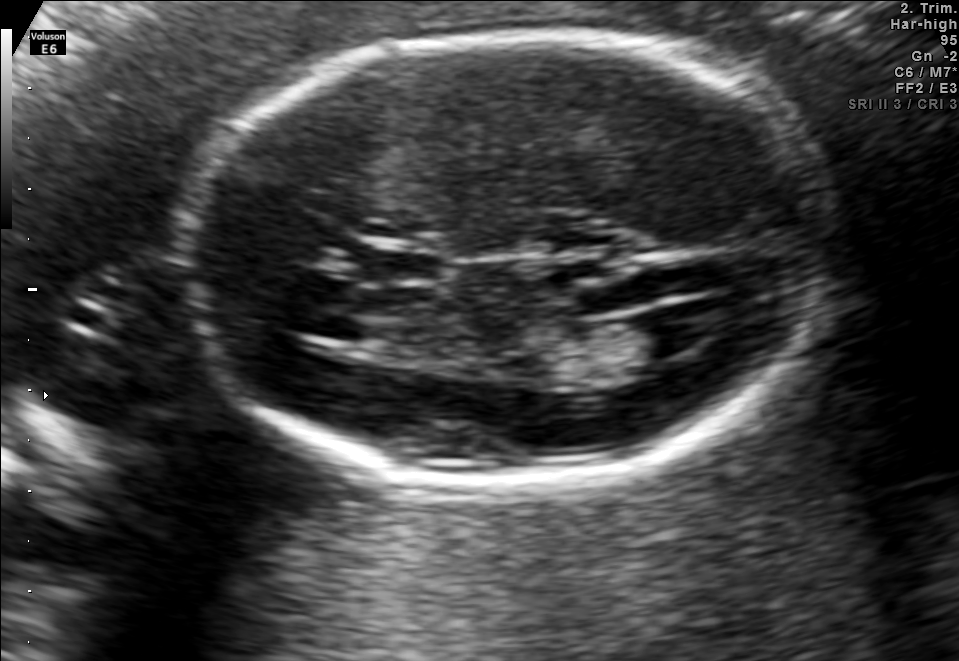
Fetal brain, trans-ventricular plane. Locate the lateral ventricle.

Lateral ventricle: [631,298,715,361]